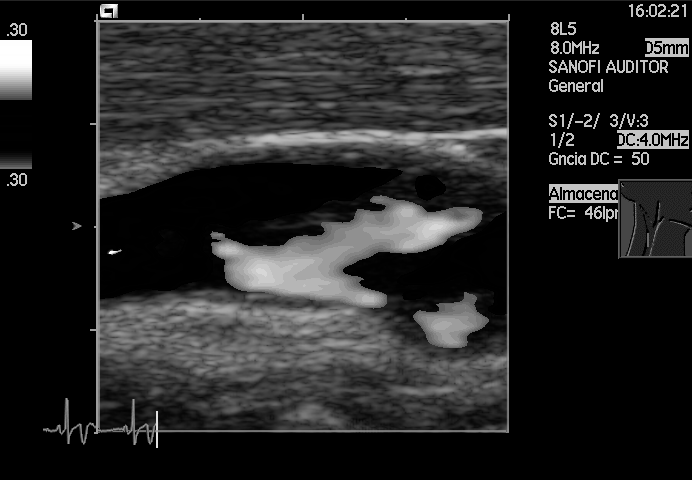
Which standard ultrasound plane is shown: fetal abdomen, fetal brain, fetal femur, fetal thorax, maternal cervix, or other? If it's fetal brain and one of the three standard brain planes (trans-thalamic, trans-cerebellum, trans-ventricular), name which.

Other